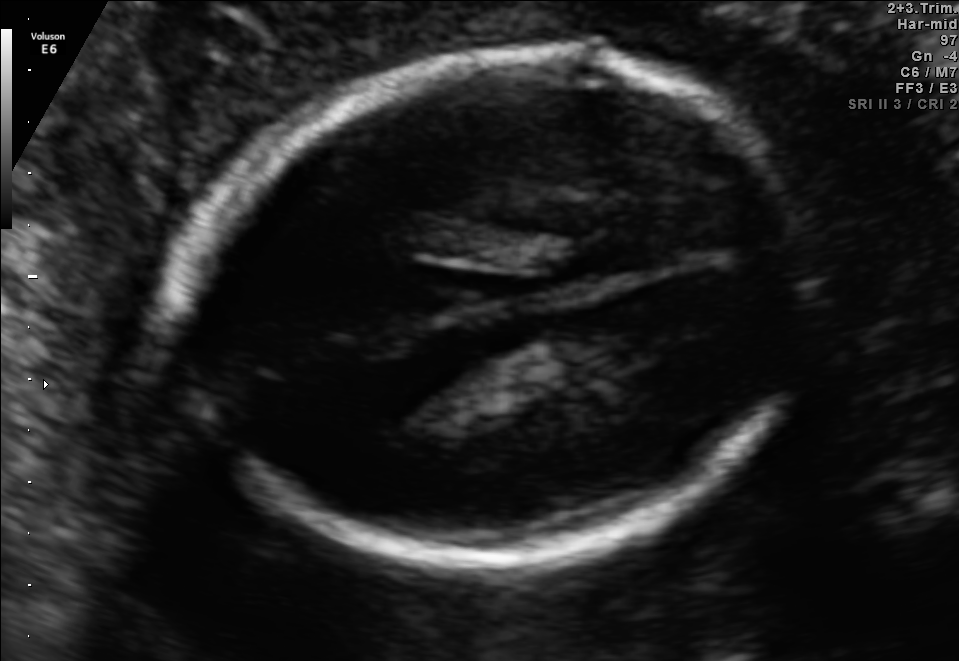
In this fetal brain, trans-thalamic plane, give bounding boxes for the head outline, cavum septum pellucidum (CSP), and lateral ventricle (LV), where visible.

Head: [183,48,814,567]